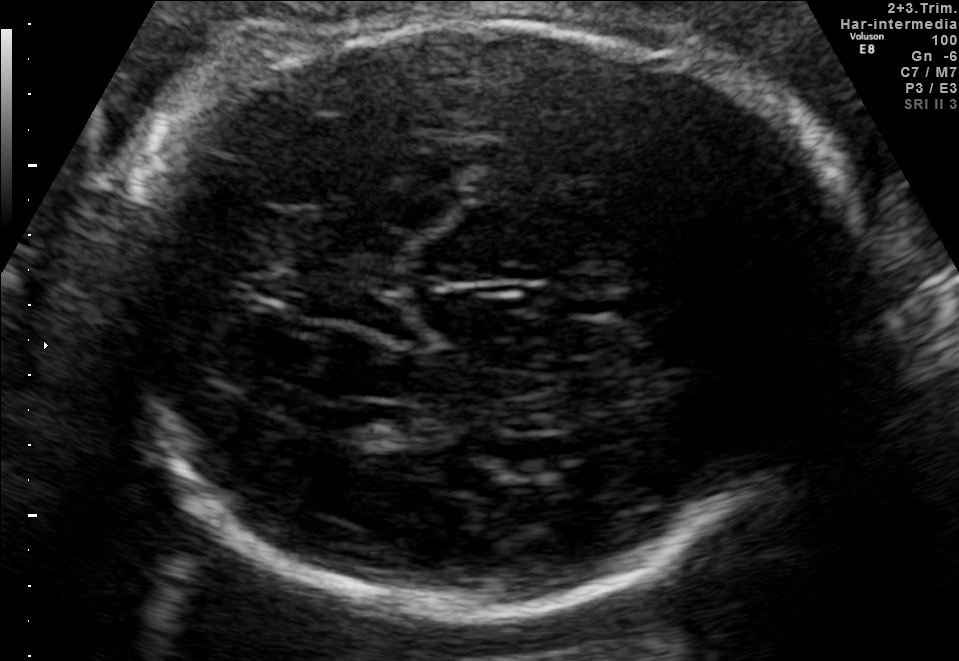
Fetal brain, trans-thalamic plane. Where is the cavum septum pellucidum?

CSP bounding box: [560,293,626,319]